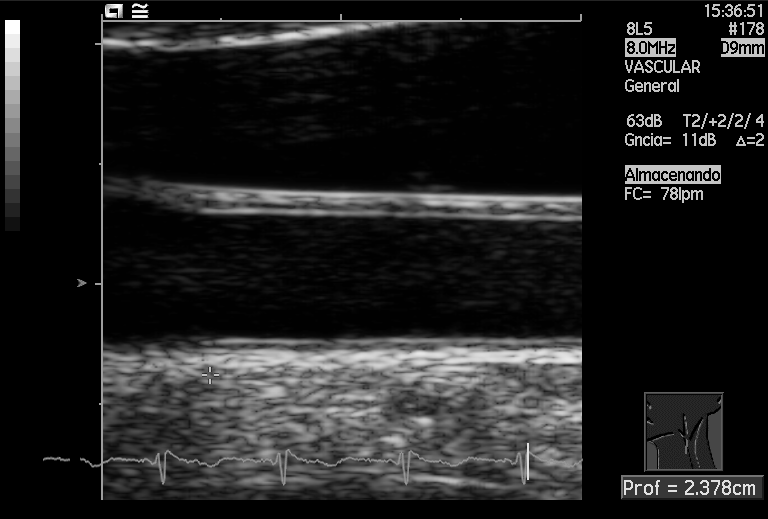
Identify the standard plane in this ultrasound image: fetal abdomen, fetal brain, fetal femur, fetal thorax, maternal cervix, or other. If it's fetal brain and one of the three standard brain planes (trans-thalamic, trans-cerebellum, trans-ventricular), name which.

Other